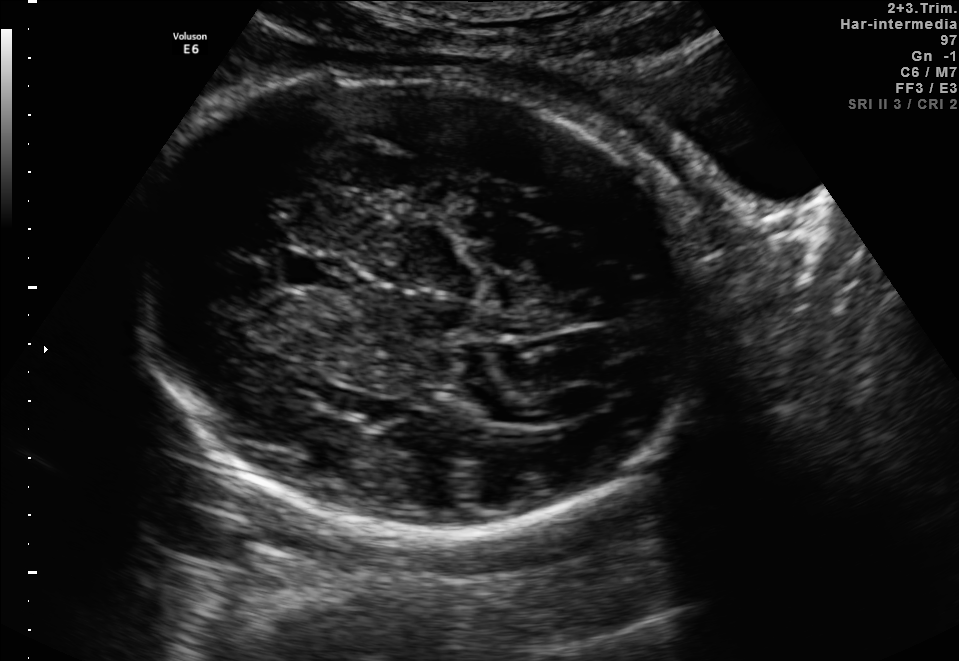
Fetal brain, trans-thalamic plane. Locate the lateral ventricle.

Lateral ventricle: [544,375,613,426]